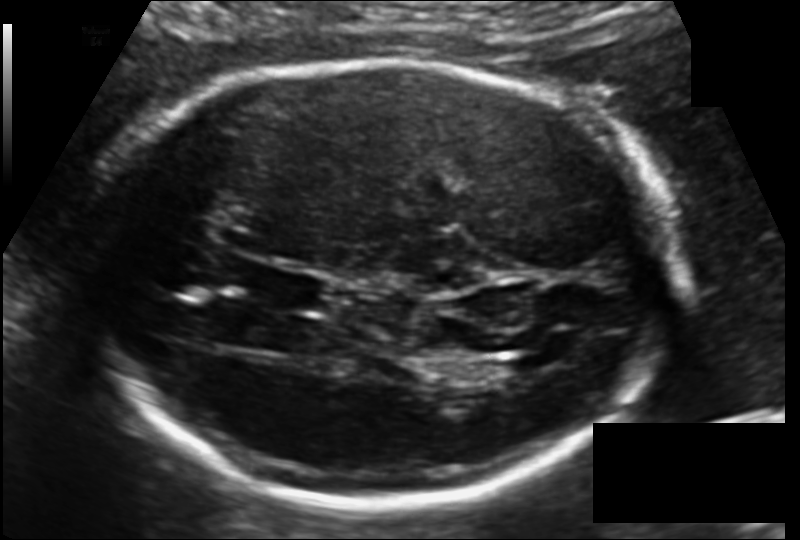
What is the fetal head circumference? Image width is 107.8 mm.

223.9 mm